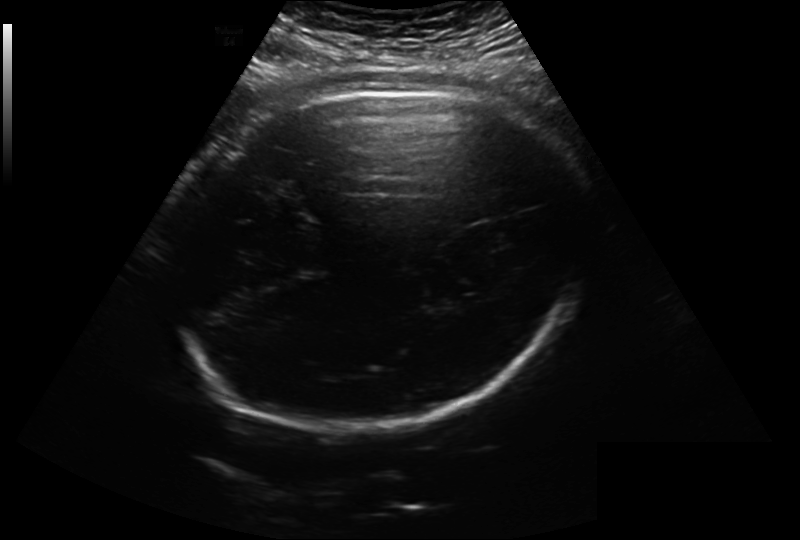
In this fetal head ultrasound, give the bounding box of the fetal head. Image width: 223.6 mm.

[164,91,595,426]